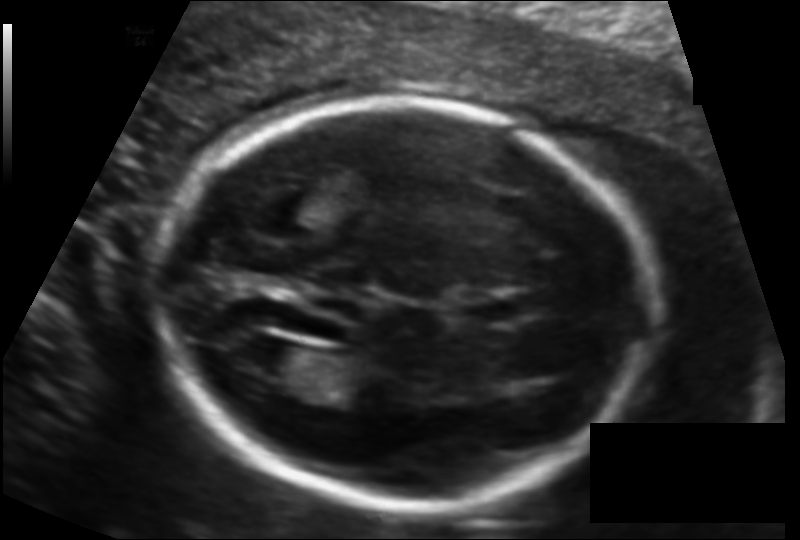
Fetal head ultrasound. Image width: 98.9 mm. Locate the cavum septum pellucidum.

CSP: [463,290,523,328]